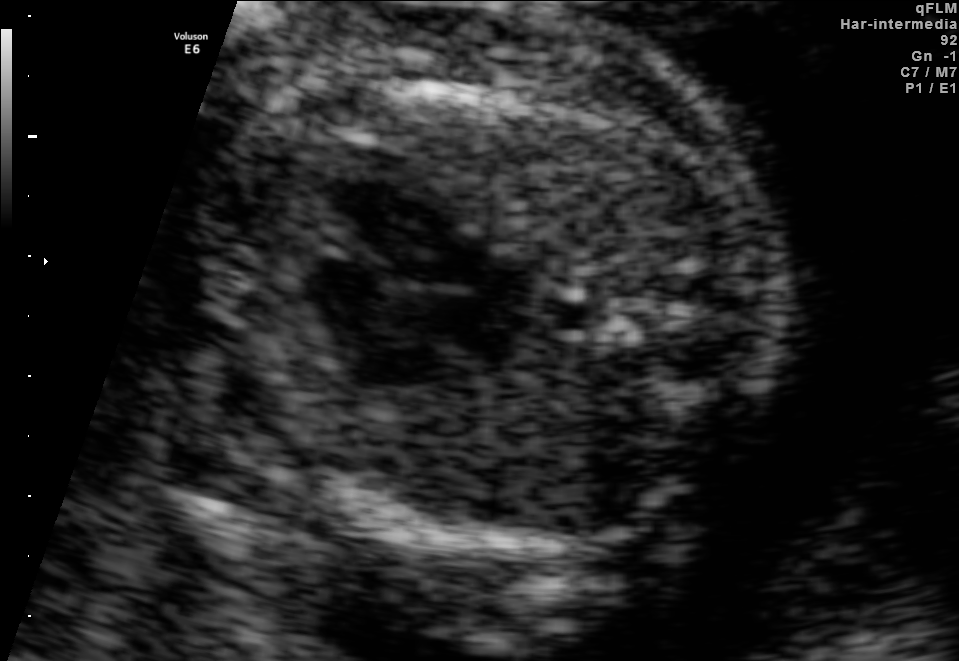
Identify the standard plane in this ultrasound image: fetal abdomen, fetal brain, fetal femur, fetal thorax, maternal cervix, or other. If it's fetal brain and one of the three standard brain planes (trans-thalamic, trans-cerebellum, trans-ventricular), name which.

Fetal thorax